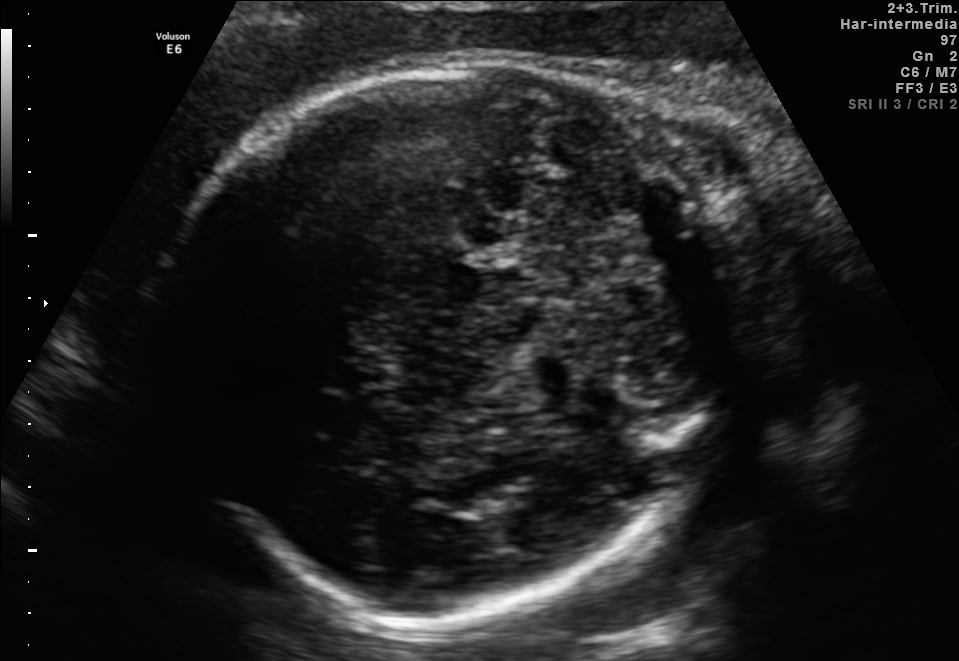
Fetal brain, trans-thalamic plane. Give [x1,y1,x2,y2] bounding boxes for each visible structure among: fetal head, CSP, LV.

Head: [162,61,771,618]